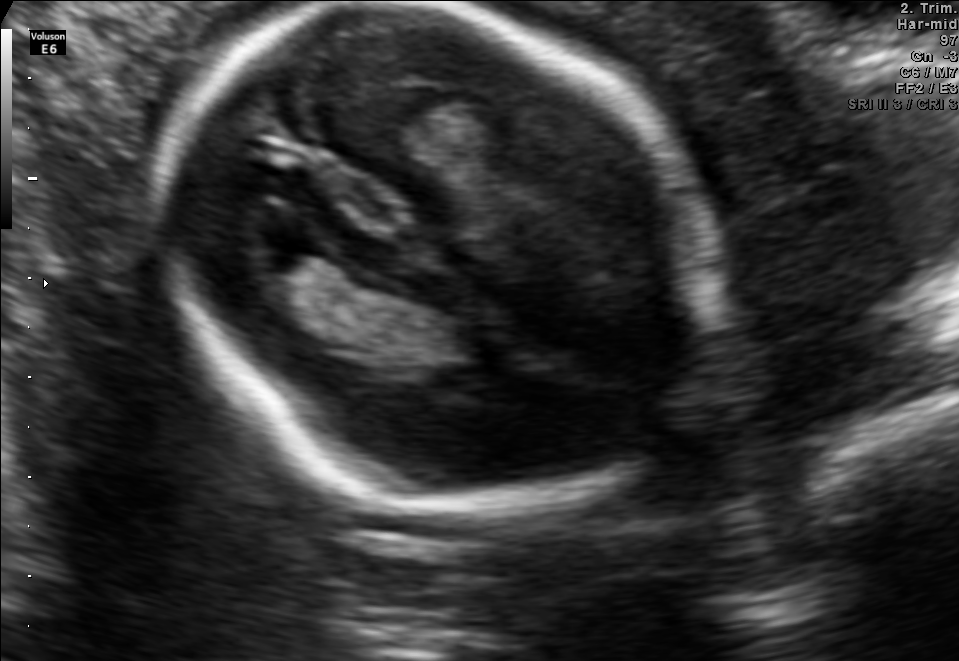
In this fetal brain, trans-thalamic plane, give the bounding box of the fetal head.

[159,3,720,502]